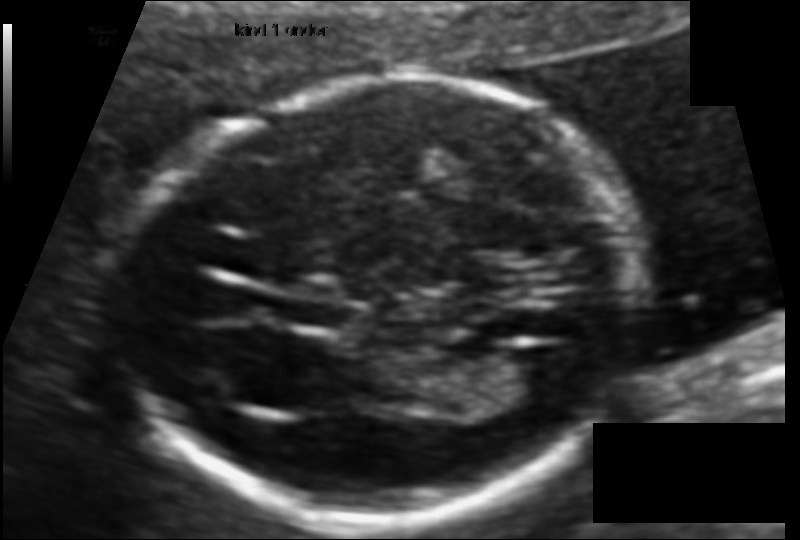
Fetal head ultrasound. Image width: 75.7 mm. Where is the cavum septum pellucidum?

CSP bounding box: [290,297,353,332]